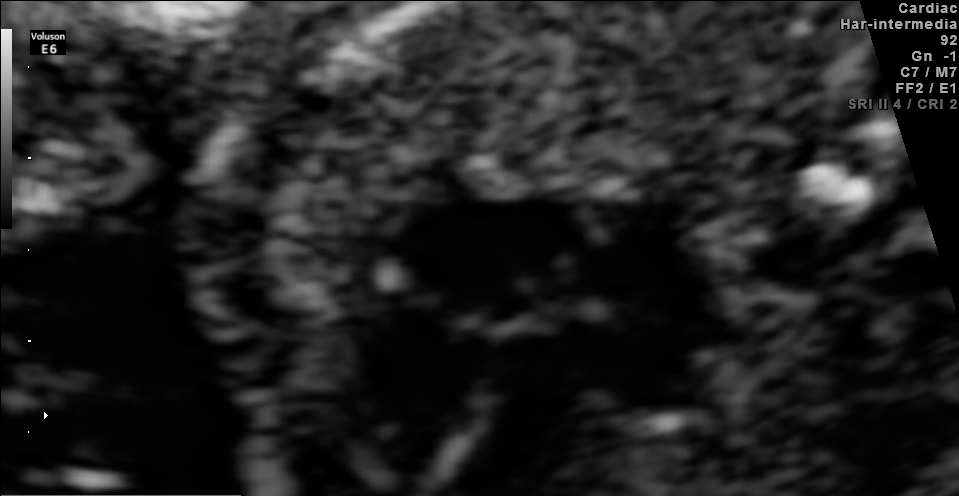
Which standard ultrasound plane is shown: fetal abdomen, fetal brain, fetal femur, fetal thorax, maternal cervix, or other? If it's fetal brain and one of the three standard brain planes (trans-thalamic, trans-cerebellum, trans-ventricular), name which.

Fetal thorax